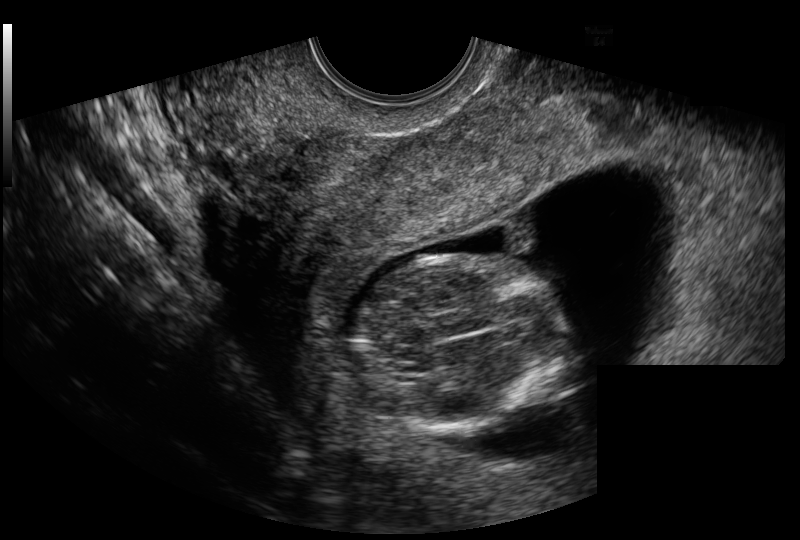
Fetal head ultrasound. Image width: 103.2 mm. Locate the fetal head.

Head: [356,256,569,433]